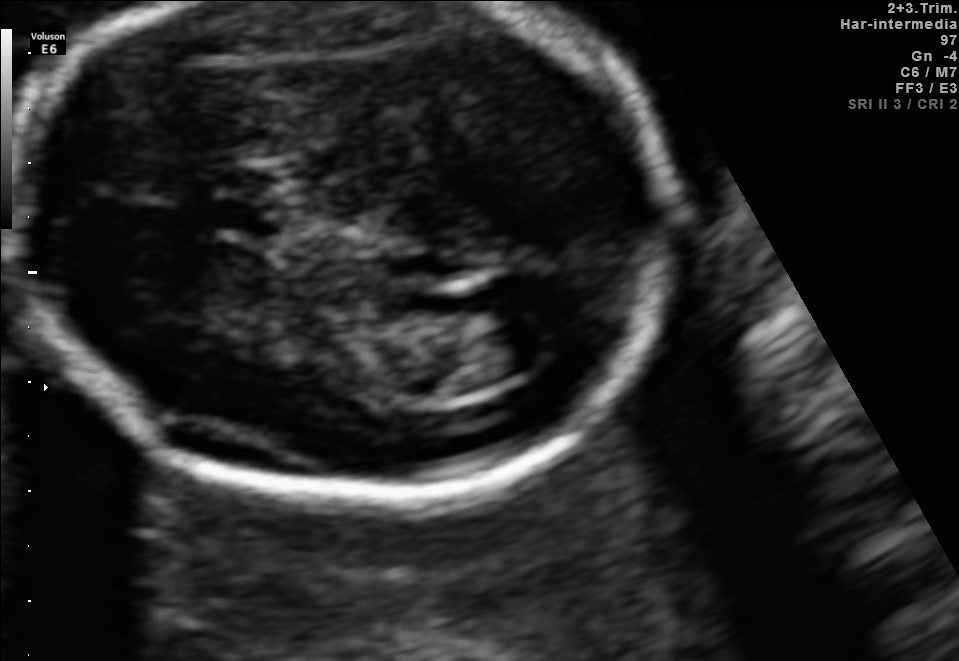
Fetal brain, trans-ventricular plane. Where is the lateral ventricle?

Lateral ventricle bounding box: [475,308,567,383]